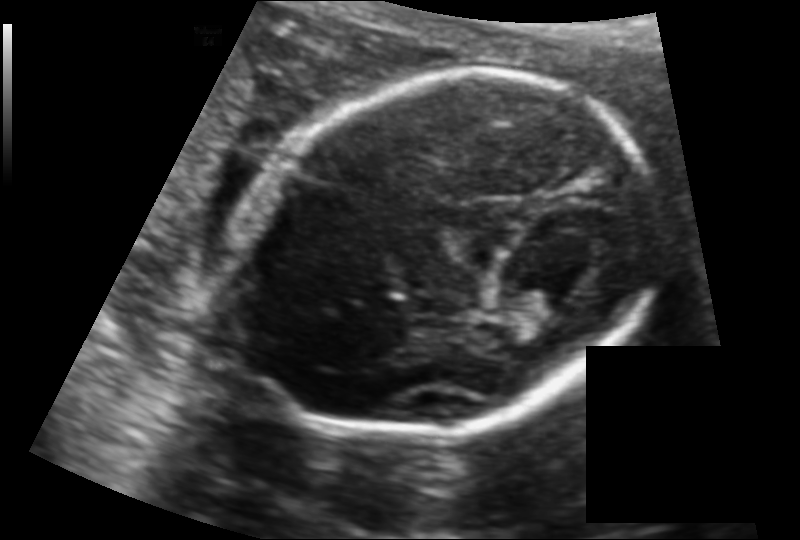
What is the fetal head circumference? Image width is 103.7 mm.

167.7 mm